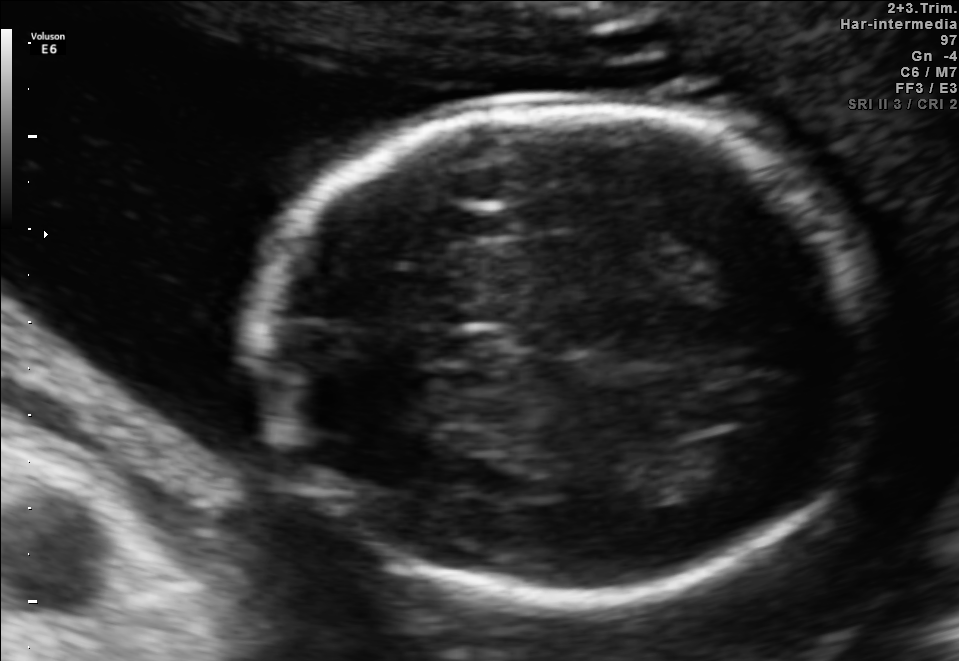
Fetal brain, trans-ventricular plane. Locate the fetal head.

Head: [241,98,896,607]